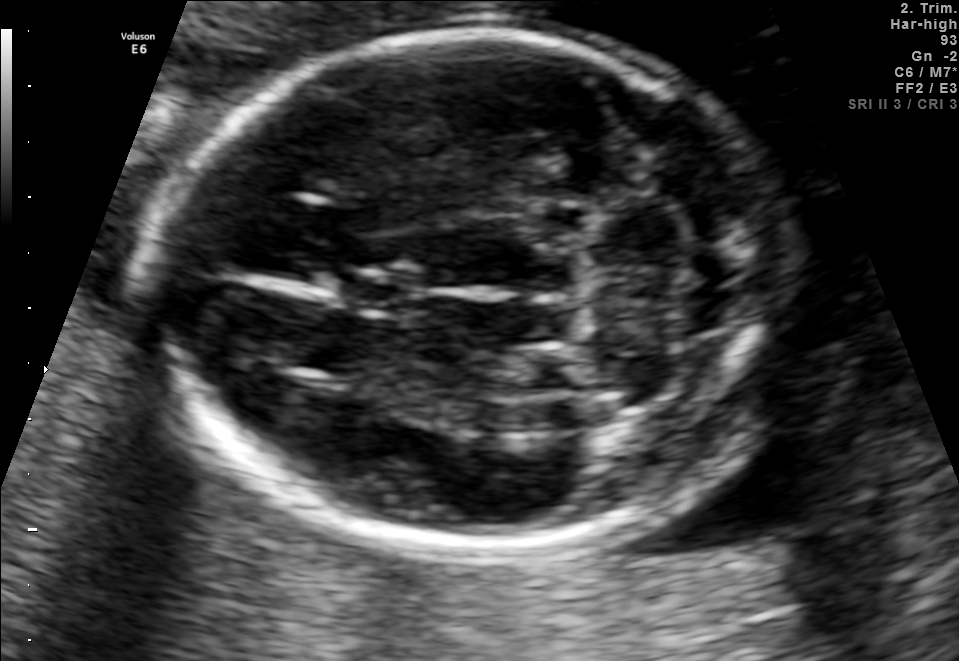
Fetal brain, trans-cerebellum plane. Locate the fetal head and, if visible, the cavum septum pellucidum (CSP) and lateral ventricle (LV). Give bounding boxes as [x1,y1,x2,y2].

Head: [154,29,805,552]
CSP: [337,267,423,317]